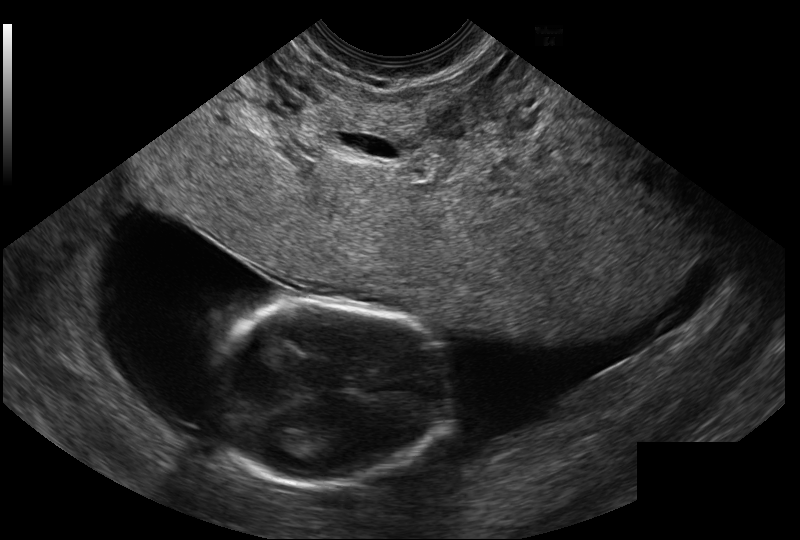
What is the fetal head circumference? Image width is 91.4 mm.

80.3 mm